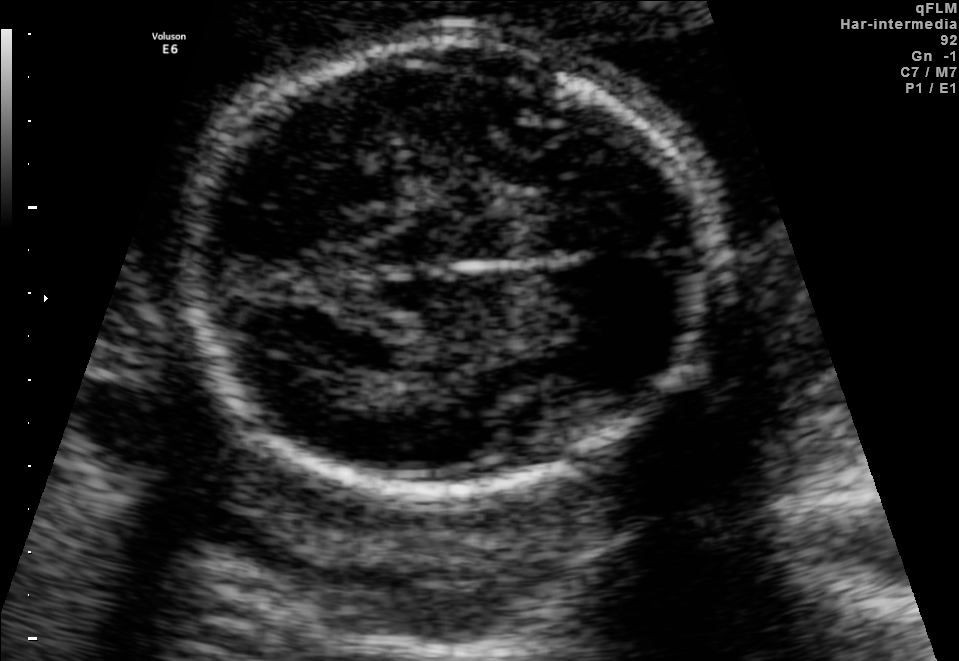
Fetal brain, trans-thalamic plane. Locate the fetal head.

Head: [181,44,714,489]